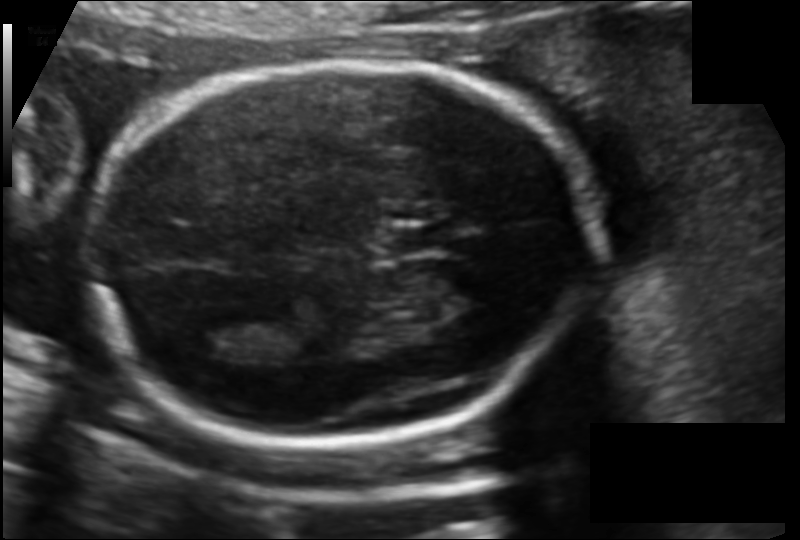
Fetal head ultrasound. Image width: 96.2 mm. Where is the cavum septum pellucidum?

CSP bounding box: [379,221,455,259]